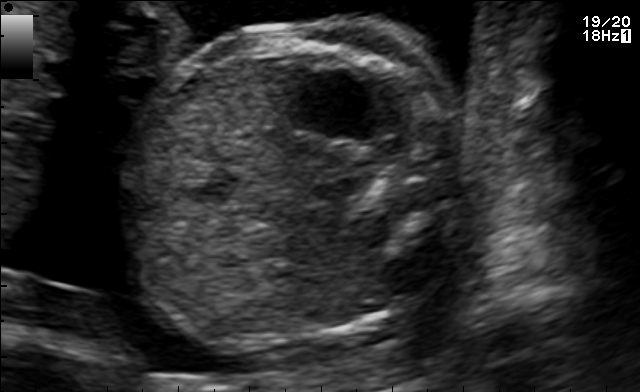
This is a 2D ultrasound frame. Does it show fetal abdomen, fetal brain, fetal femur, fetal thorax, maternal cervix, or other? If it's fetal brain and one of the three standard brain planes (trans-thalamic, trans-cerebellum, trans-ventricular), name which.

Fetal abdomen